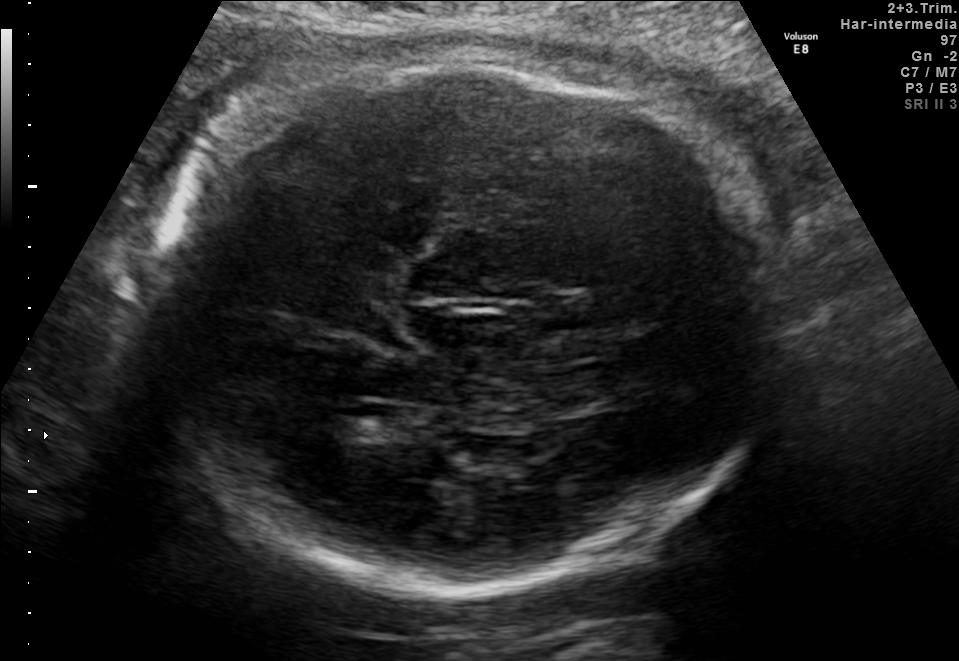
In this fetal brain, trans-thalamic plane, give bounding boxes for the head outline, cavum septum pellucidum (CSP), and lateral ventricle (LV), where visible.

Head: [148,63,789,588]
Lateral ventricle: [335,400,416,440]